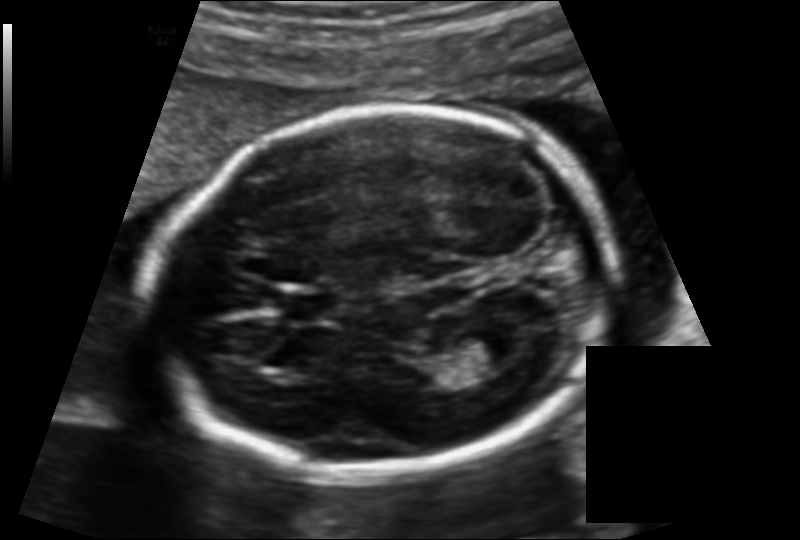
Measure the fetal head circumference shown in this ultrasound image. Image width: 104.7 mm.

Head circumference: 175.3 mm.